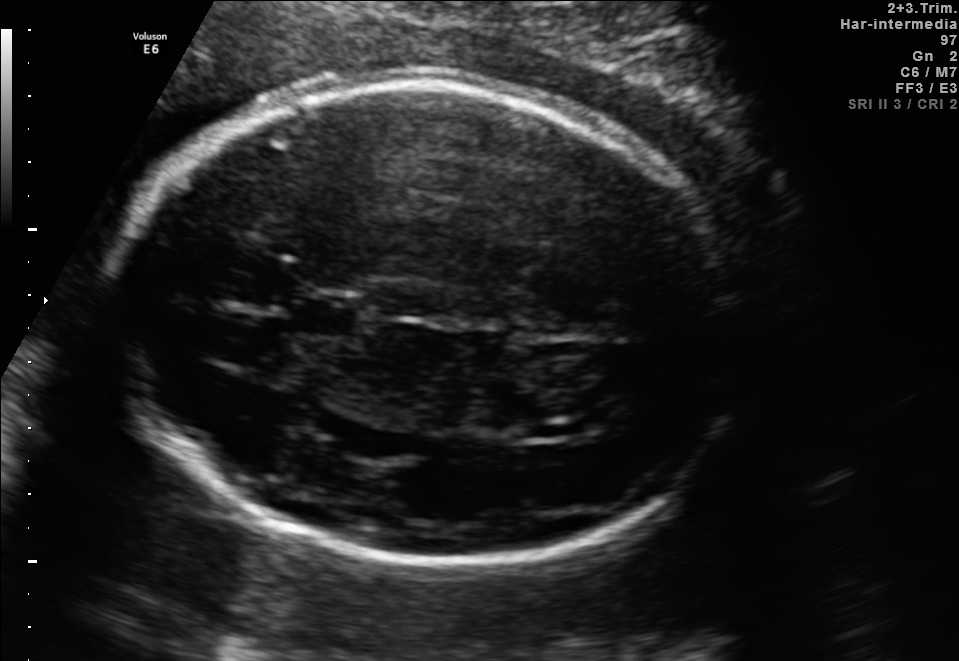
Fetal brain, trans-ventricular plane. Locate the fetal head.

Head: [100,68,763,577]